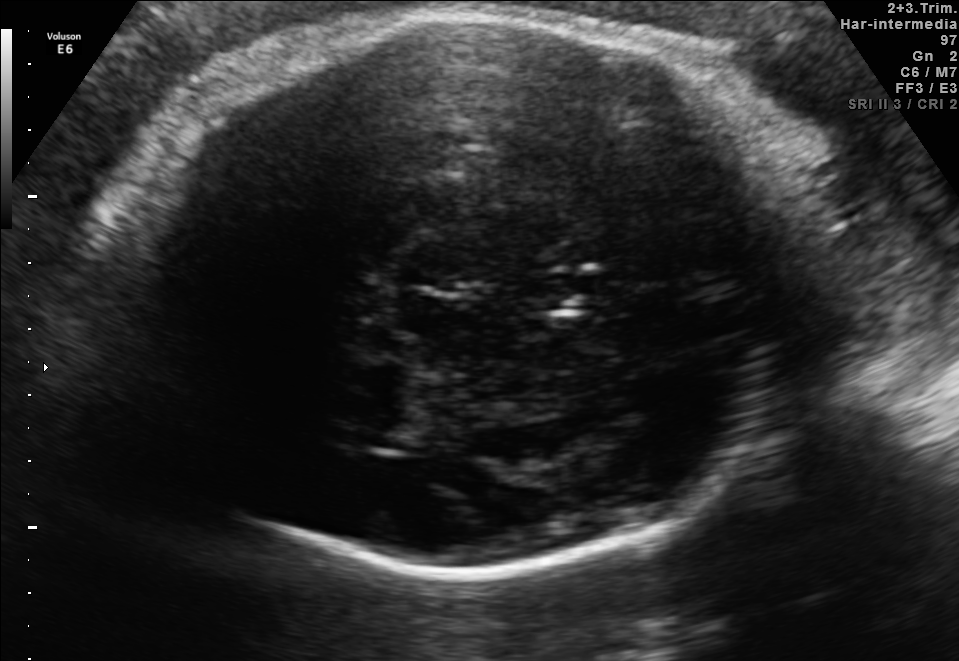
Fetal brain, trans-thalamic plane. Locate the lateral ventricle.

Lateral ventricle: [346,413,430,452]